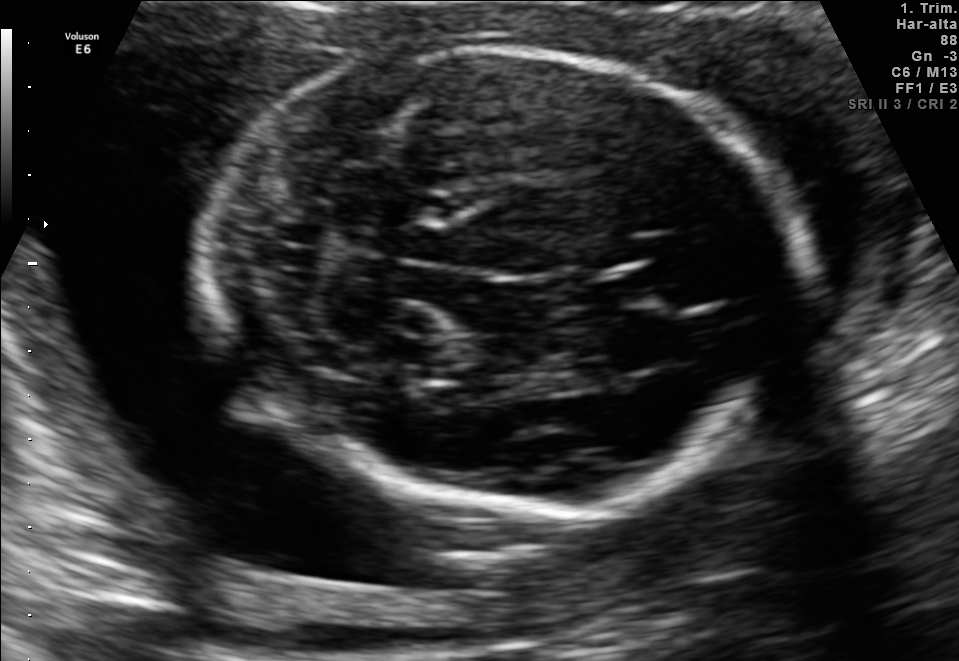
Fetal brain, trans-cerebellum plane. Give [x1,y1,x2,y2] bounding boxes for each visible structure among: fetal head, CSP, LV.

Head: [200,50,793,505]
CSP: [587,262,666,312]